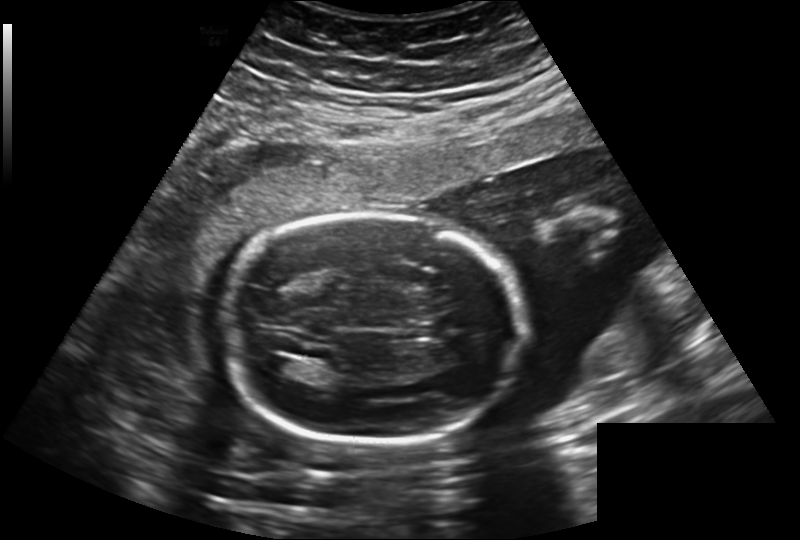
Estimate the fetal head circumference from this 2D ultrasound. Image width: 192.6 mm.

Head circumference: 205.7 mm.